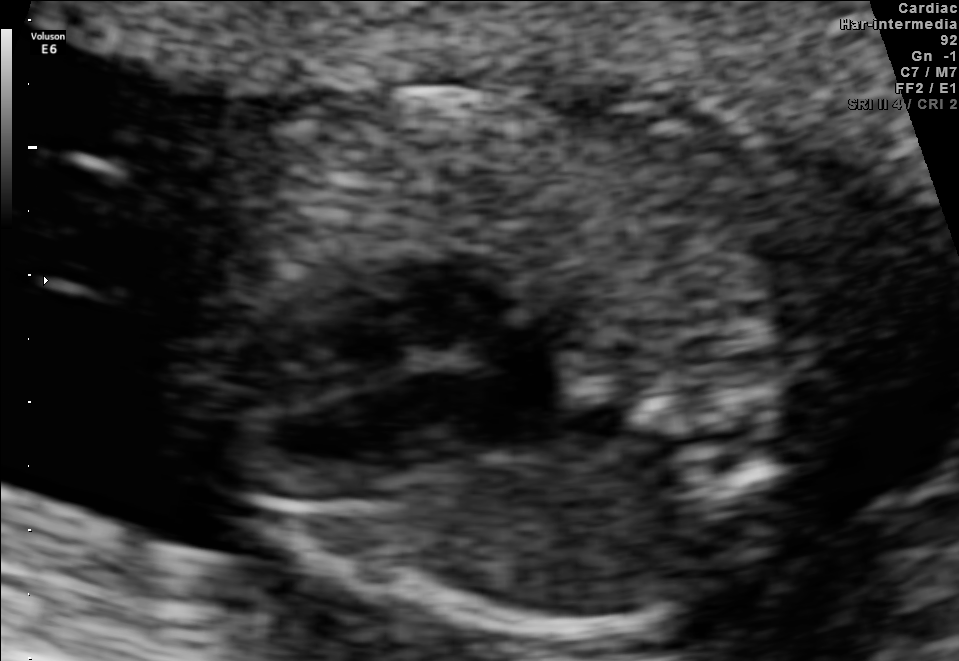
Which standard ultrasound plane is shown: fetal abdomen, fetal brain, fetal femur, fetal thorax, maternal cervix, or other? If it's fetal brain and one of the three standard brain planes (trans-thalamic, trans-cerebellum, trans-ventricular), name which.

Fetal thorax